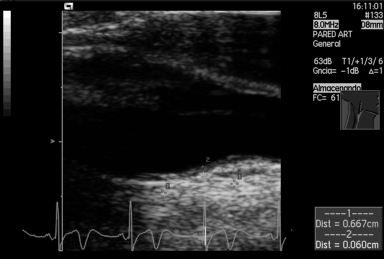
Classify this ultrasound image as one of these — fetal abdomen, fetal brain, fetal femur, fetal thorax, maternal cervix, or other. If it's fetal brain and one of the three standard brain planes (trans-thalamic, trans-cerebellum, trans-ventricular), name which.

Other